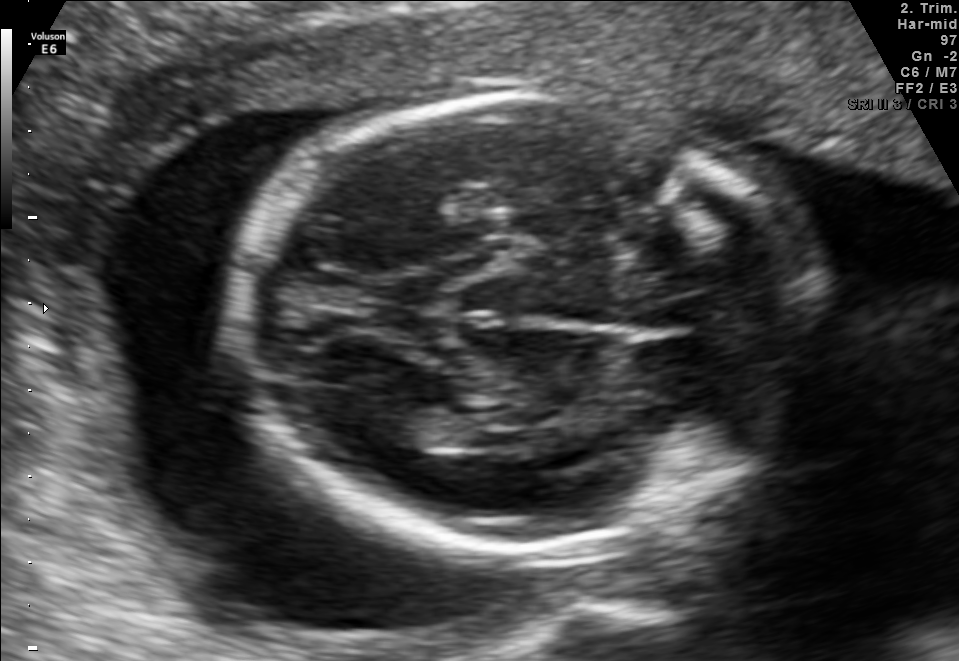
Which standard ultrasound plane is shown: fetal abdomen, fetal brain, fetal femur, fetal thorax, maternal cervix, or other? If it's fetal brain and one of the three standard brain planes (trans-thalamic, trans-cerebellum, trans-ventricular), name which.

Fetal brain (trans-thalamic plane)